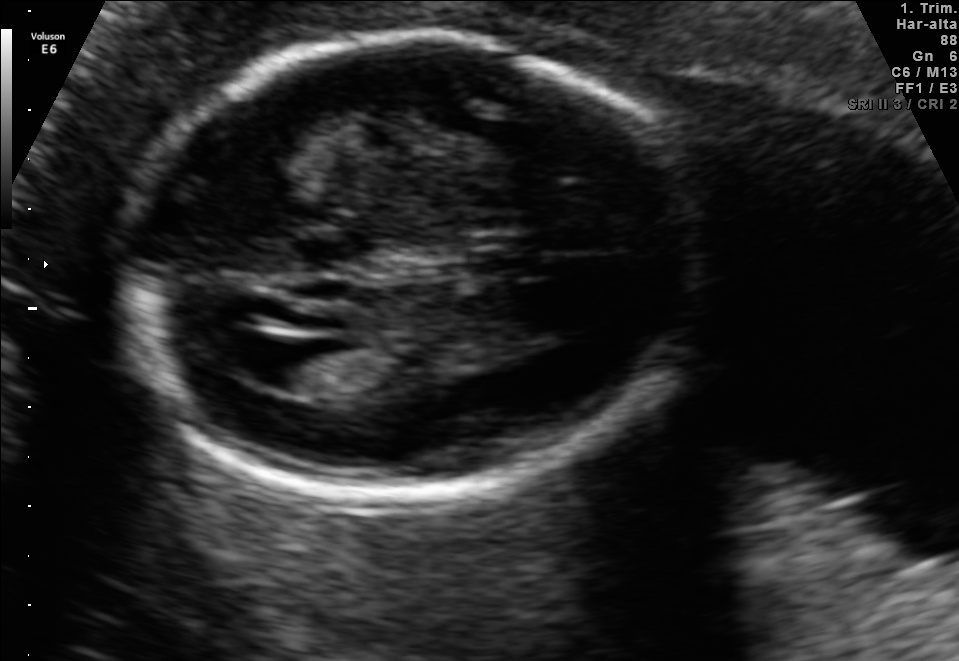
Fetal brain, trans-ventricular plane. Locate the cavum septum pellucidum.

CSP: [474,246,547,280]